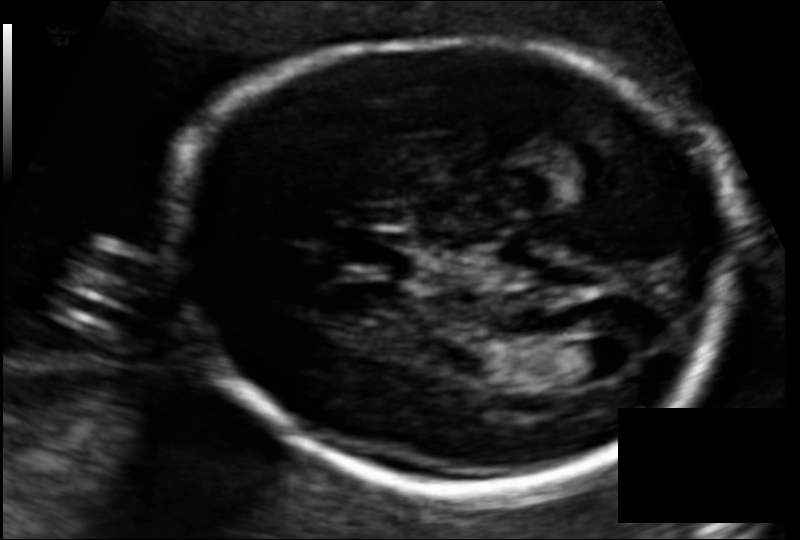
Estimate the fetal head circumference from this 2D ultrasound.

Head circumference: 182.0 mm (image width 86.4 mm).